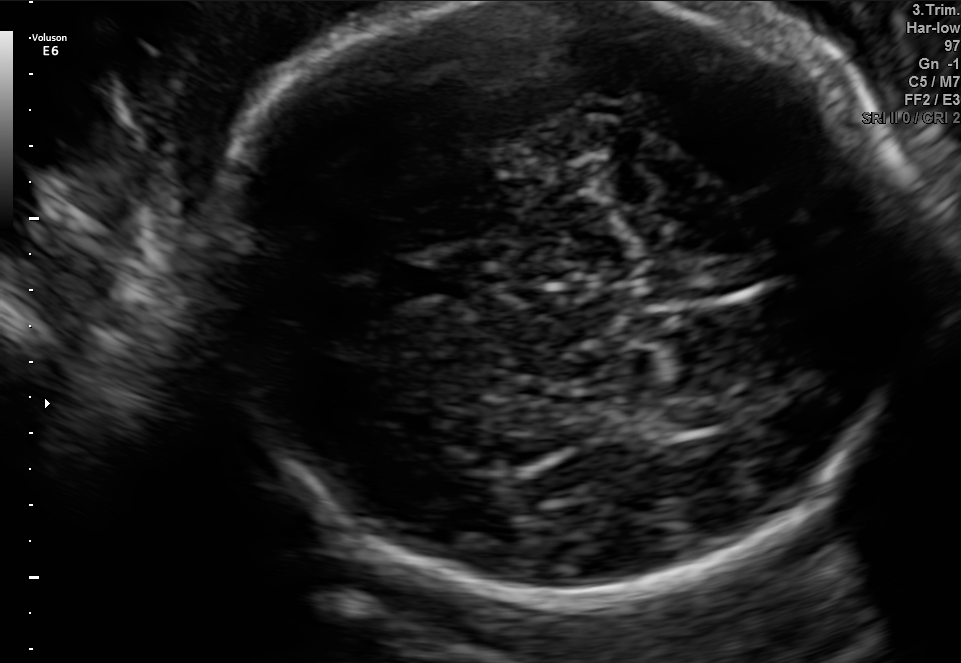
In this fetal brain, trans-thalamic plane, give bounding boxes for the head outline, cavum septum pellucidum (CSP), and lateral ventricle (LV), where visible.

Head: [217,1,910,588]
CSP: [396,258,487,305]
Lateral ventricle: [654,393,727,439]